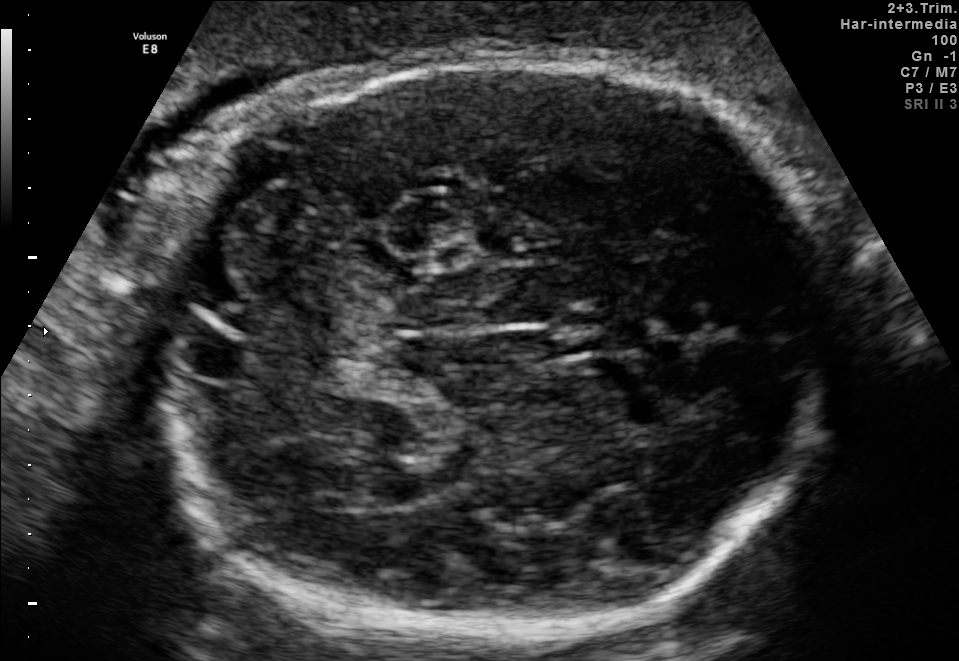
Fetal brain, trans-cerebellum plane. Where is the cavum septum pellucidum?

CSP bounding box: [572,304,651,356]